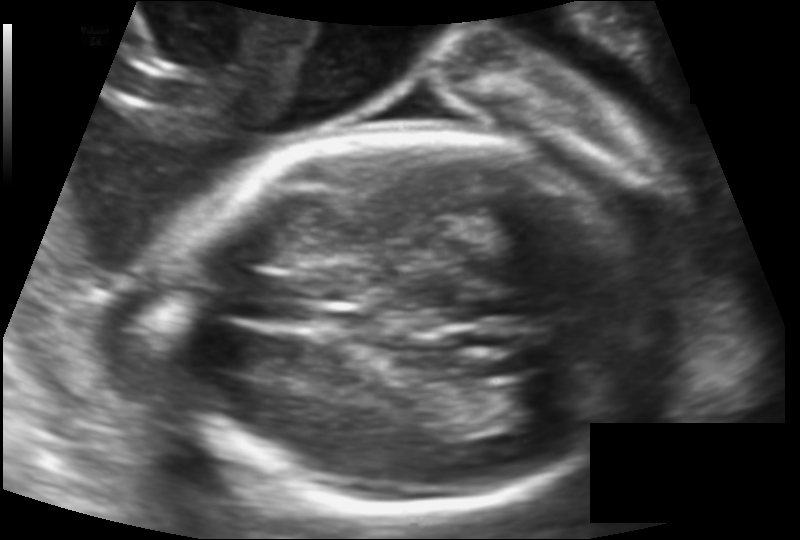
Fetal head ultrasound. Image width: 106.2 mm. Locate the fetal head.

Head: [170,129,655,515]